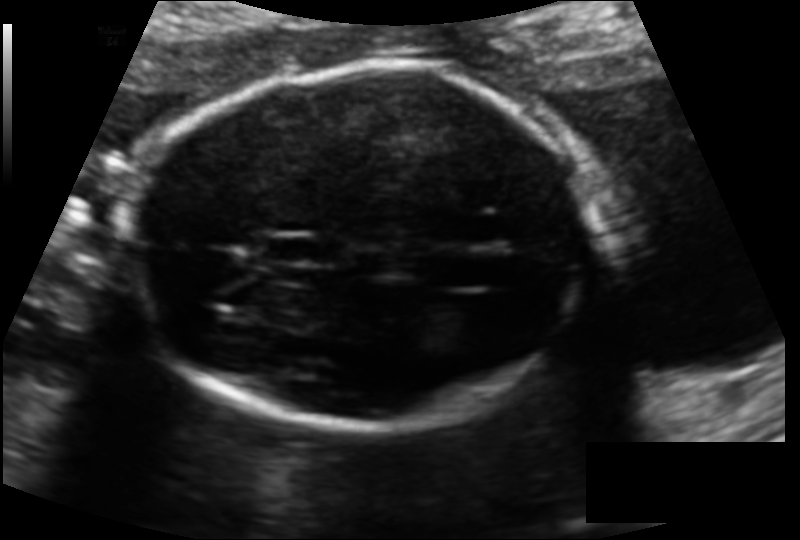
In this fetal head ultrasound, give the bounding box of the cavum septum pellucidum. Image width: 101.0 mm.

[263,234,318,264]